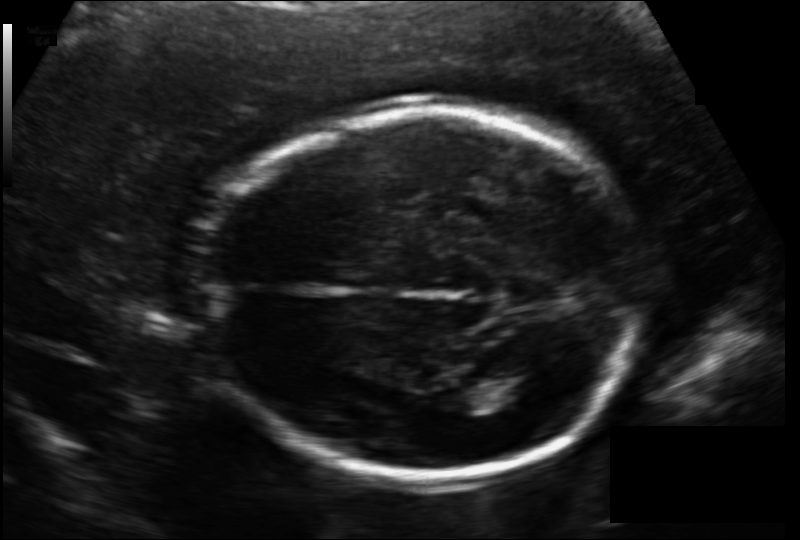
Measure the fetal head circumference shown in this ultrasound image. Image width: 106.6 mm.

Head circumference: 177.0 mm.